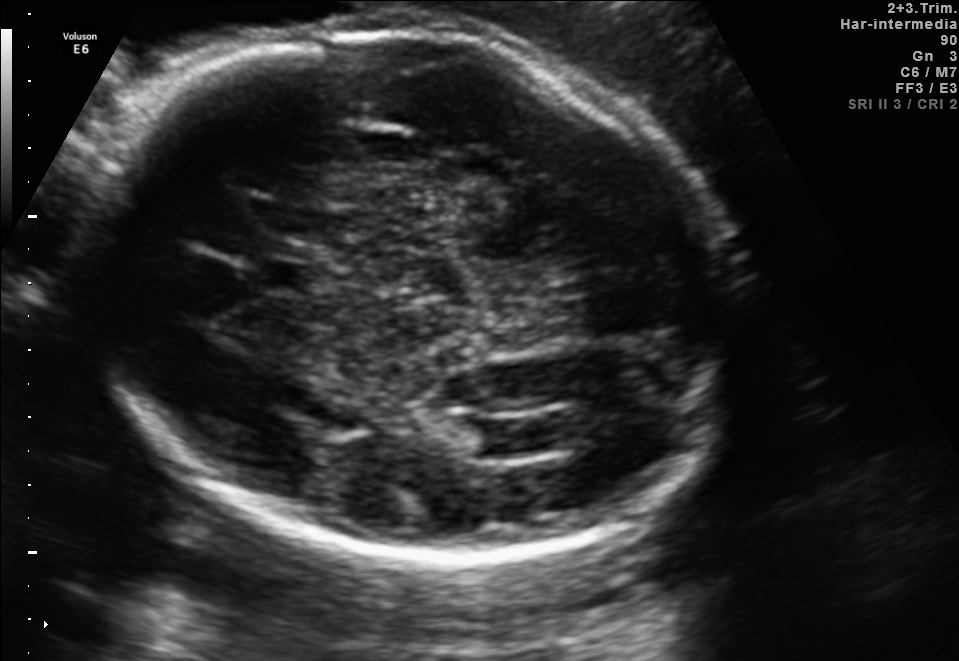
Fetal brain, trans-ventricular plane. Where is the fetal head?

Head bounding box: [67,17,760,570]